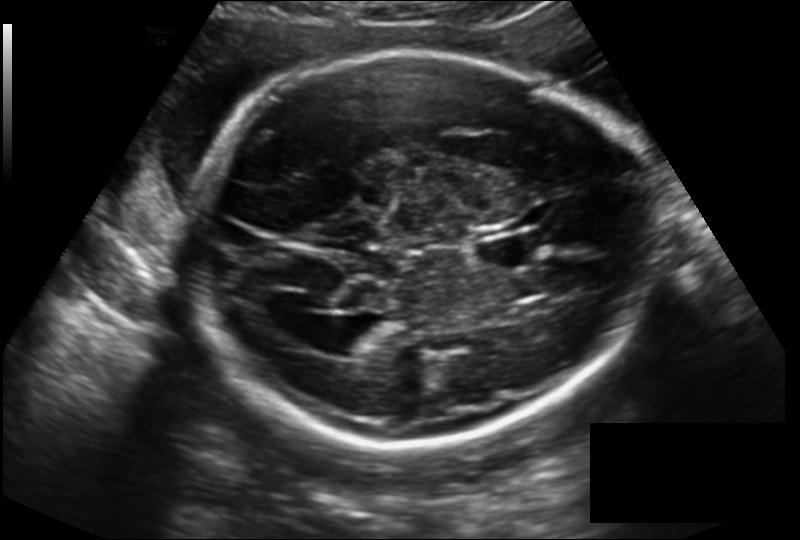
Fetal head ultrasound. Image width: 155.0 mm. Where is the lateral ventricle?

Lateral ventricle bounding box: [313,313,385,360]